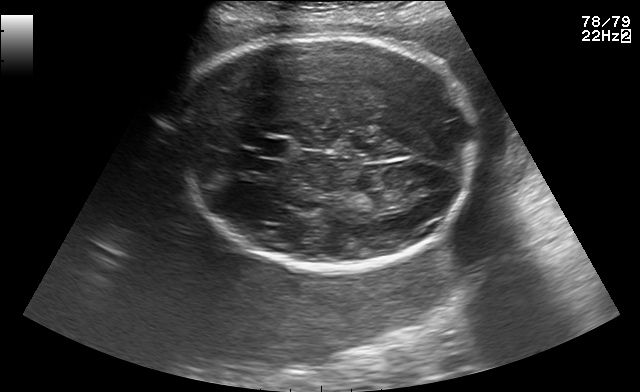
In this fetal brain, trans-thalamic plane, give the bounding box of the fetal head.

[173,33,481,271]